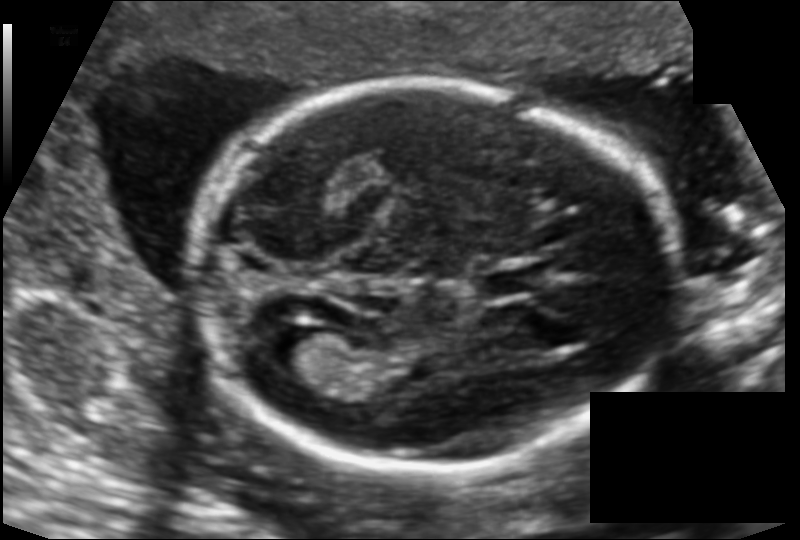
Estimate the fetal head circumference from this 2D ultrasound.

Head circumference: 175.3 mm (image width 98.8 mm).